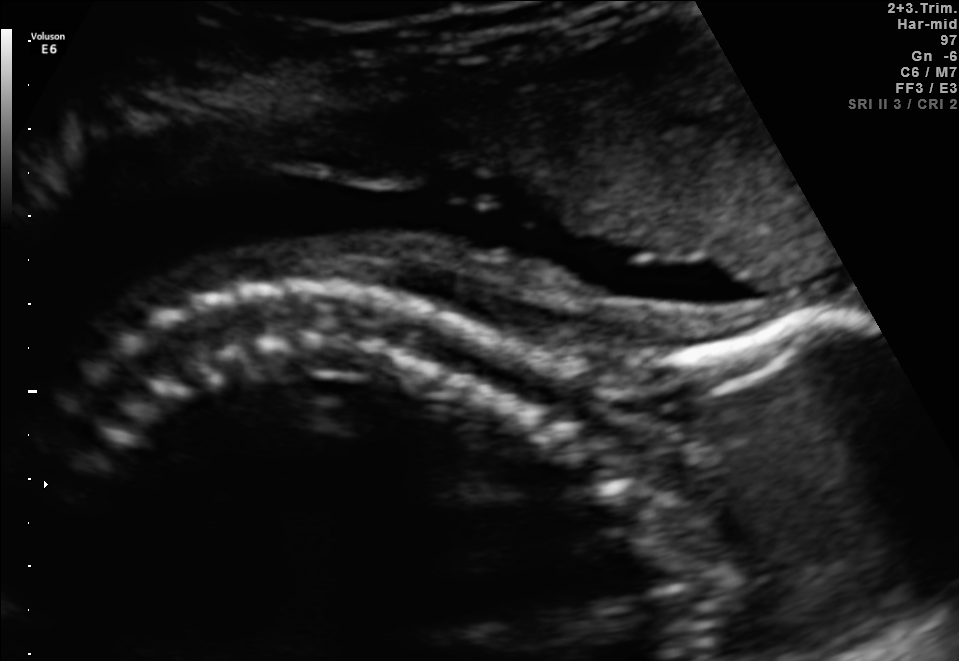
Which standard ultrasound plane is shown: fetal abdomen, fetal brain, fetal femur, fetal thorax, maternal cervix, or other? If it's fetal brain and one of the three standard brain planes (trans-thalamic, trans-cerebellum, trans-ventricular), name which.

Other